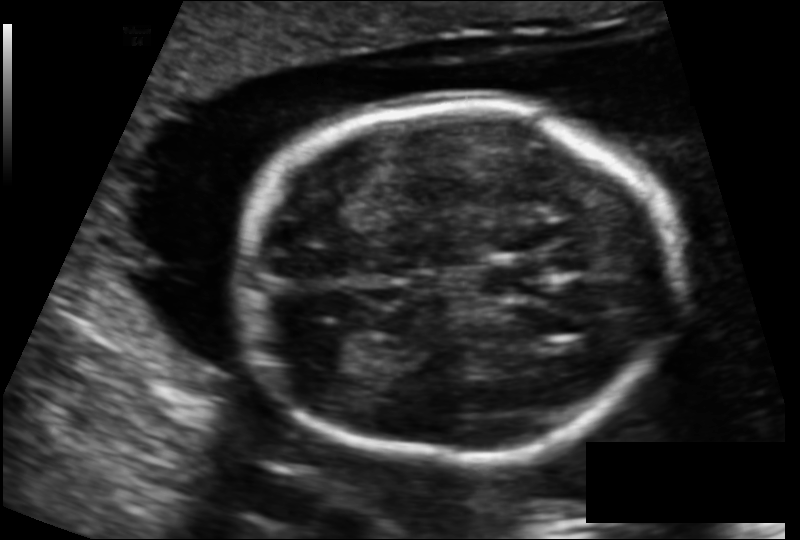
Fetal head ultrasound. Image width: 104.4 mm. Locate the lateral ventricle.

Lateral ventricle: [294,319,388,377]